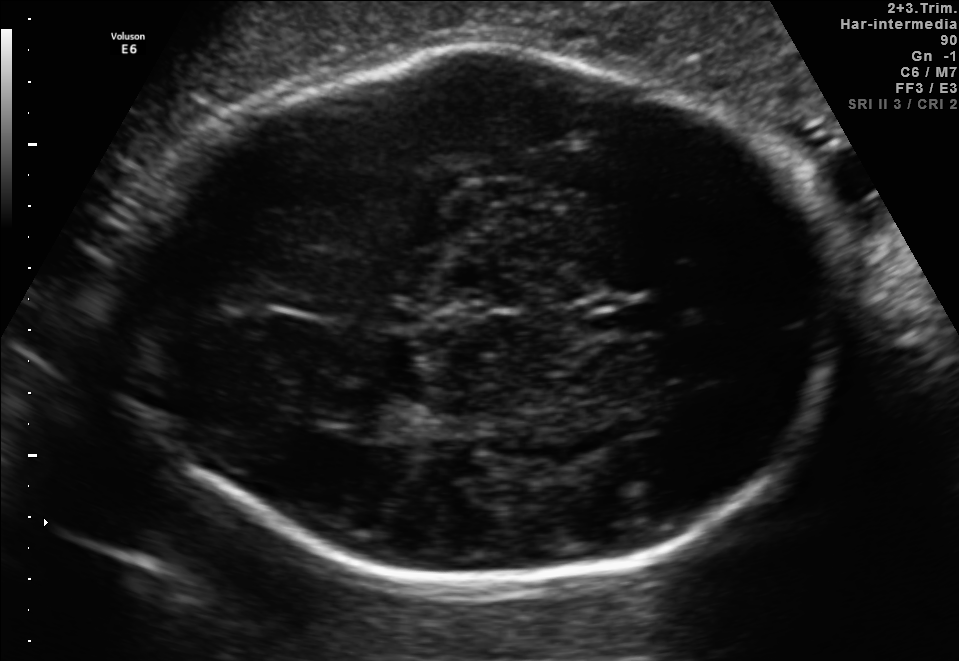
Fetal brain, trans-thalamic plane. Where is the cavum septum pellucidum?

CSP bounding box: [578,296,659,340]